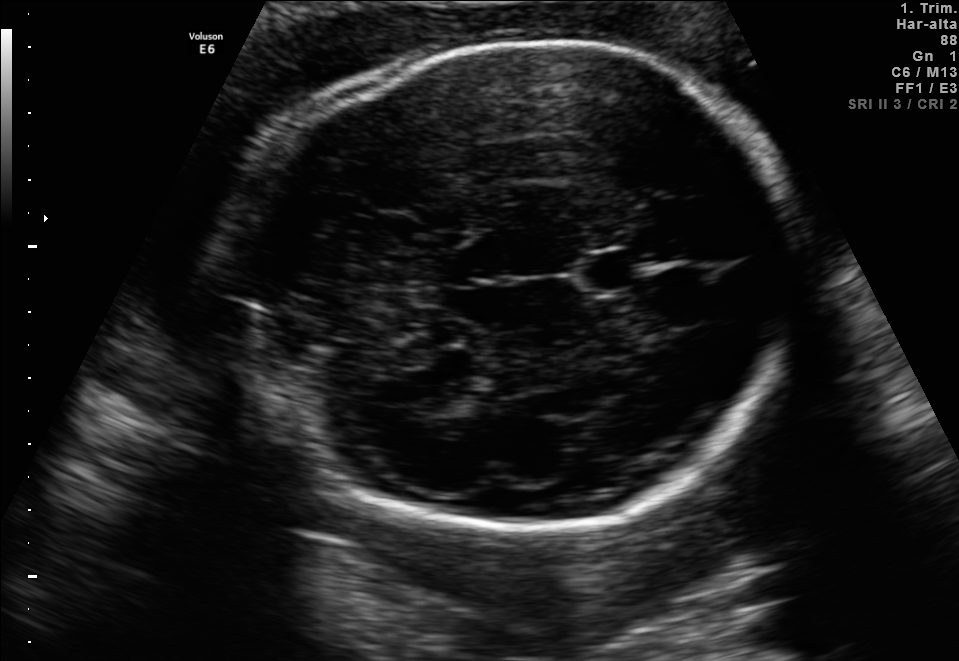
In this fetal brain, trans-thalamic plane, give bounding boxes for the head outline, cavum septum pellucidum (CSP), and lateral ventricle (LV), where visible.

Head: [228,40,799,527]
CSP: [582,248,640,293]